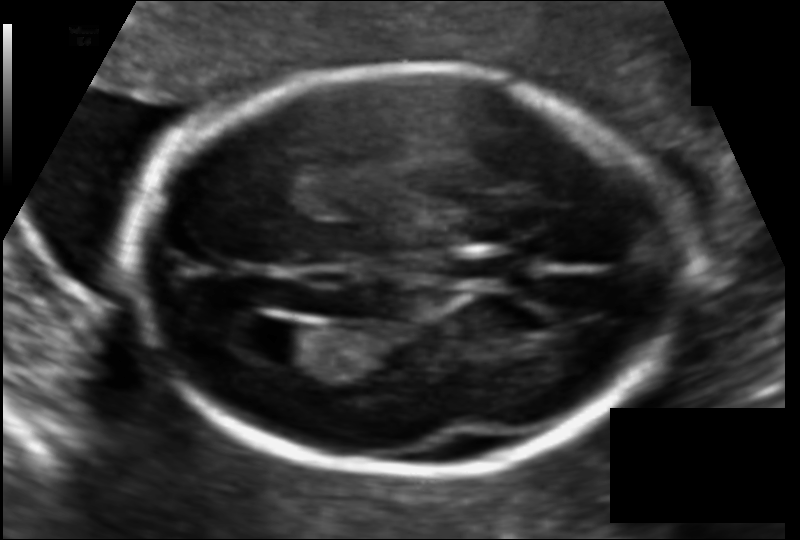
Fetal head ultrasound. Image width: 89.2 mm. Locate the fetal head.

Head: [131,65,676,471]